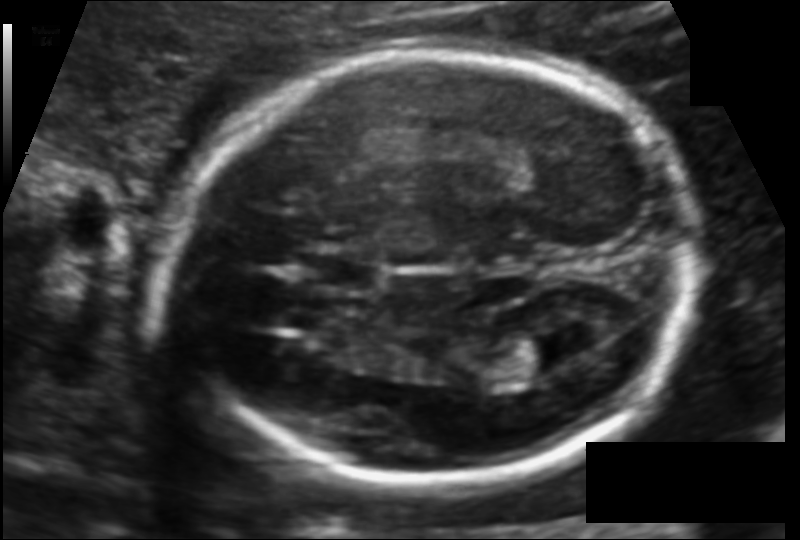
Fetal head ultrasound. Image width: 90.0 mm. Locate the fetal head.

Head: [160,51,698,484]